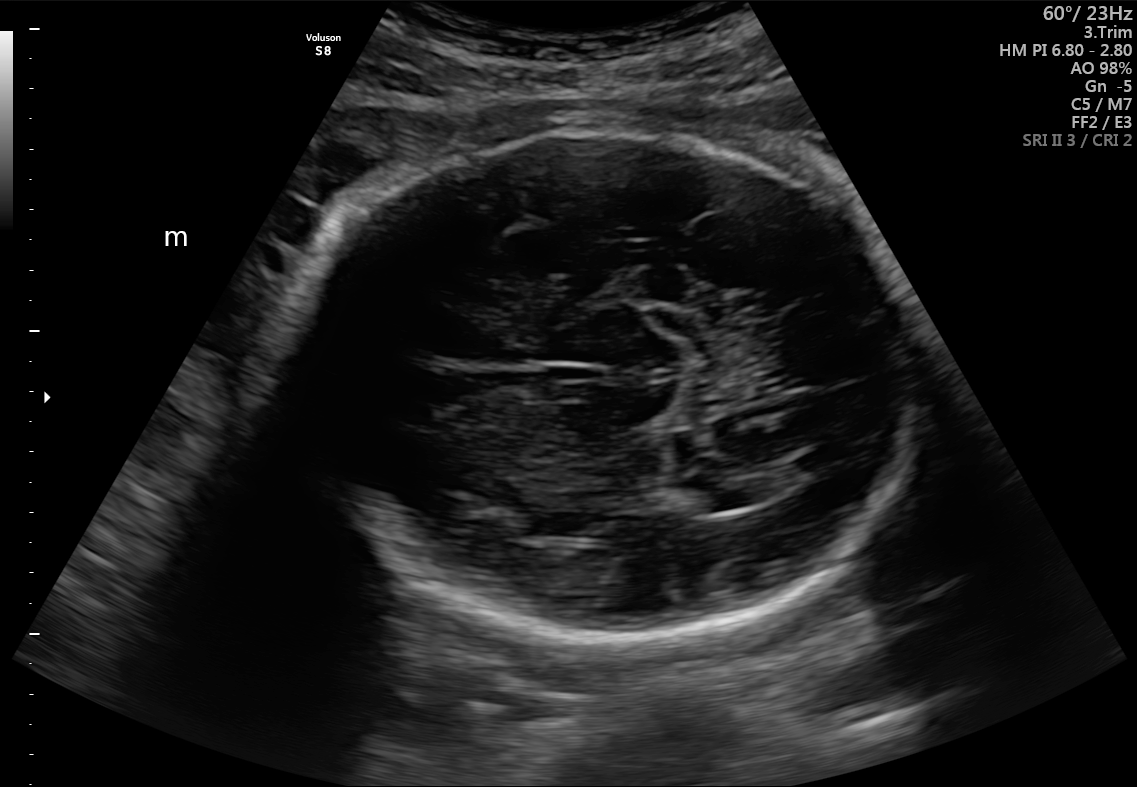
Fetal brain, trans-thalamic plane. Locate the fetal head.

Head: [286,135,920,645]